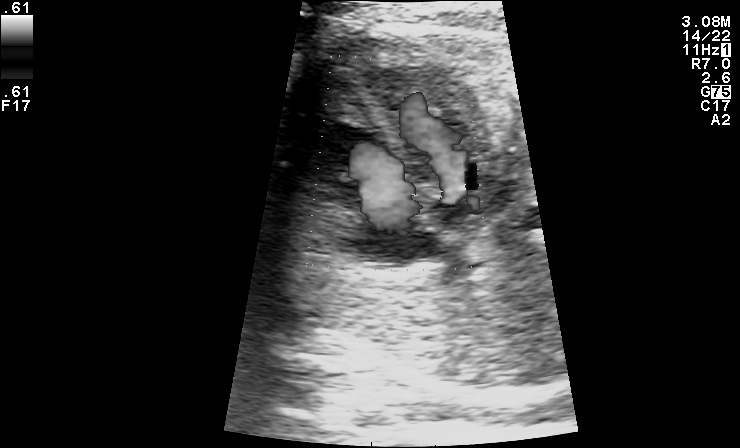
This is a 2D ultrasound frame. Does it show fetal abdomen, fetal brain, fetal femur, fetal thorax, maternal cervix, or other? If it's fetal brain and one of the three standard brain planes (trans-thalamic, trans-cerebellum, trans-ventricular), name which.

Other